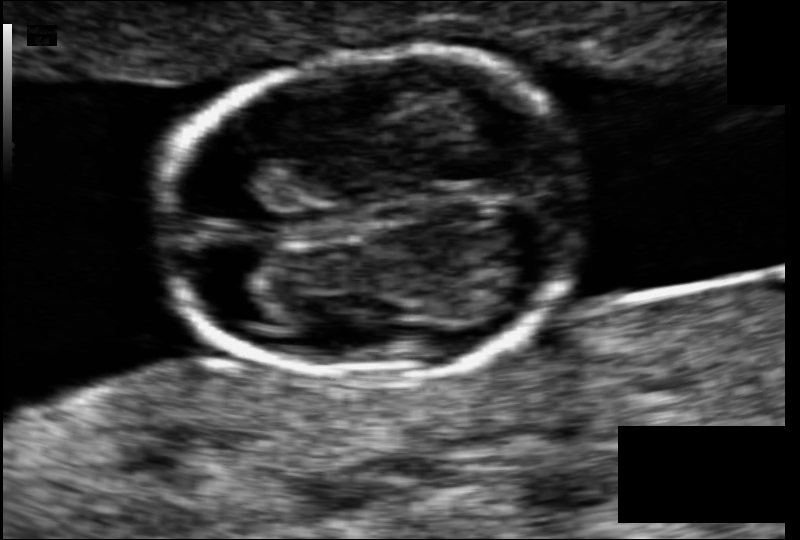
Fetal head ultrasound. Image width: 50.6 mm. Where is the fetal head?

Head bounding box: [158,52,586,378]